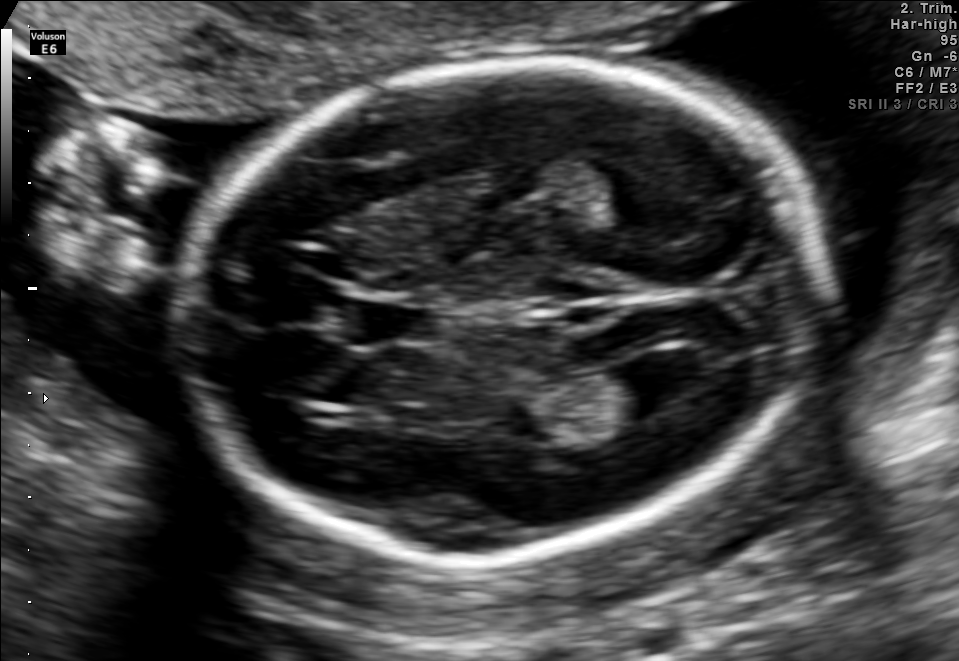
Fetal brain, trans-ventricular plane. Locate the cavum septum pellucidum.

CSP: [346,302,441,344]